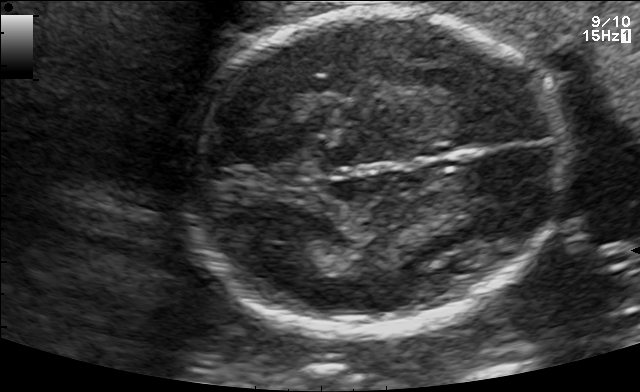
Fetal brain, trans-thalamic plane. Locate the fetal head and, if visible, the cavum septum pellucidum (CSP) and lateral ventricle (LV). Give bounding boxes as [x1,y1,x2,y2].

Head: [181,10,570,330]